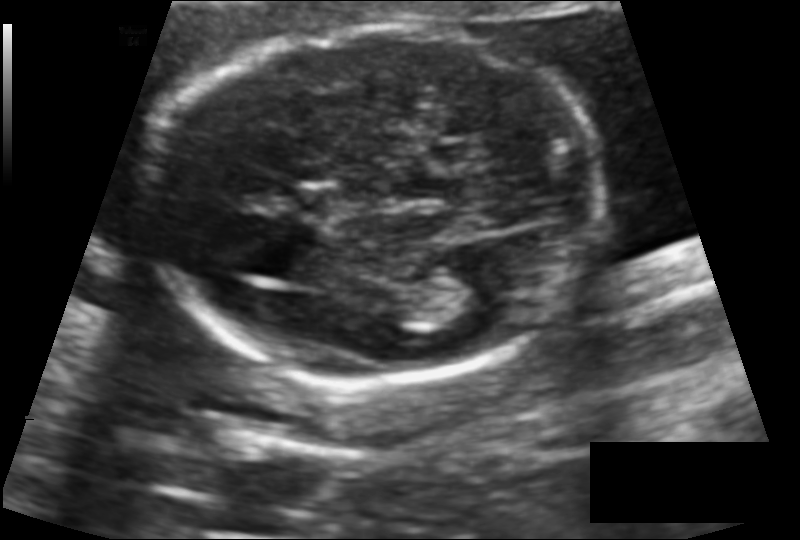
Fetal head ultrasound. Image width: 94.4 mm. Locate the fetal head and, if visible, the cavum septum pellucidum (CSP) and lateral ventricle (LV). Give bounding boxes as [x1,y1,x2,y2].

Head: [146,27,604,381]